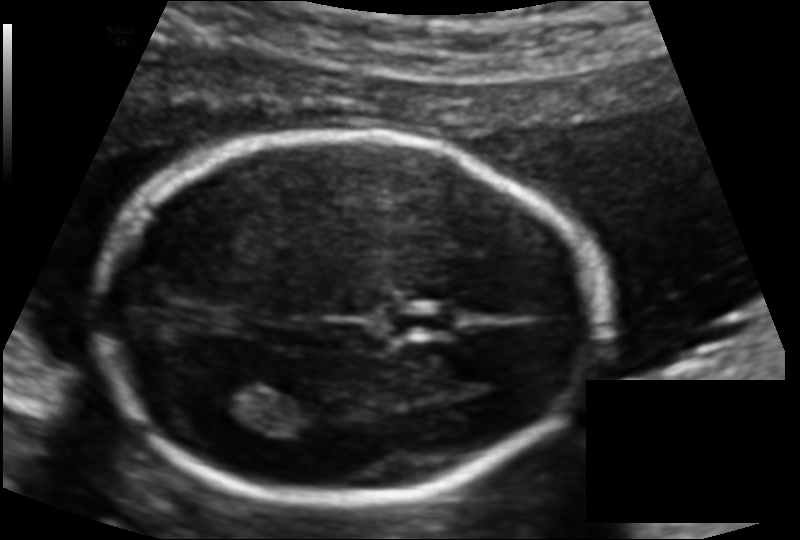
In this fetal head ultrasound, give bounding boxes for the head outline, cavum septum pellucidum (CSP), and lateral ventricle (LV), where visible. Image width: 91.6 mm.

Head: [101,135,602,500]
CSP: [389,307,453,336]
Lateral ventricle: [200,363,285,435]